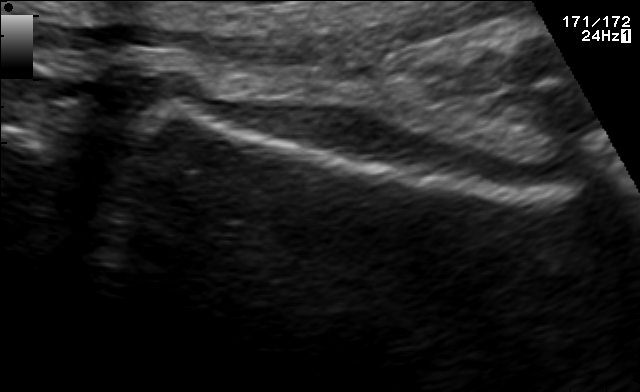
This is a 2D ultrasound frame. Does it show fetal abdomen, fetal brain, fetal femur, fetal thorax, maternal cervix, or other? If it's fetal brain and one of the three standard brain planes (trans-thalamic, trans-cerebellum, trans-ventricular), name which.

Fetal femur